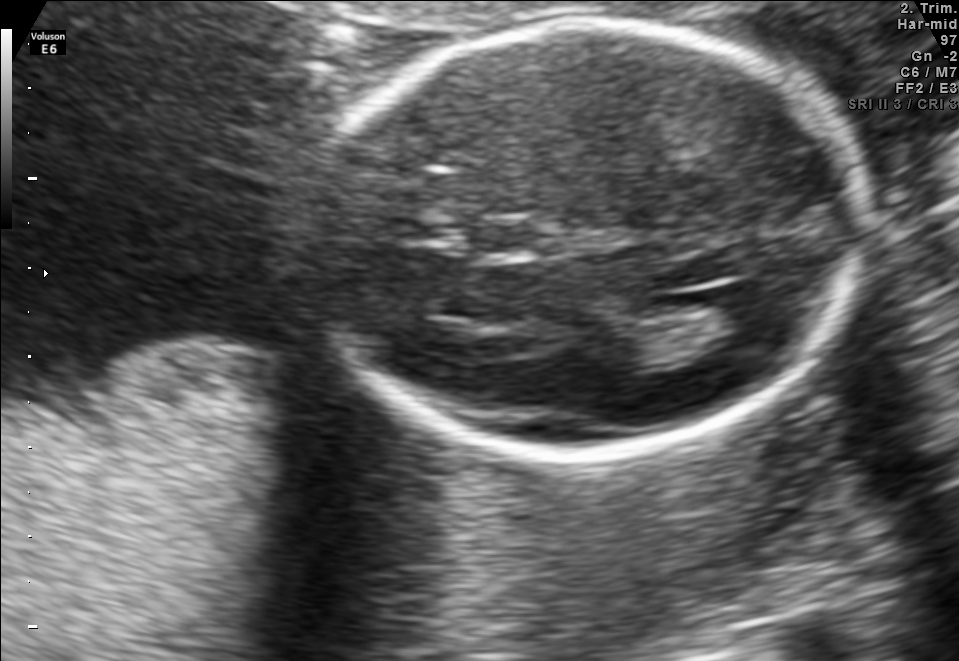
In this fetal brain, trans-ventricular plane, give the bounding box of the cavum septum pellucidum.

[473,217,536,261]